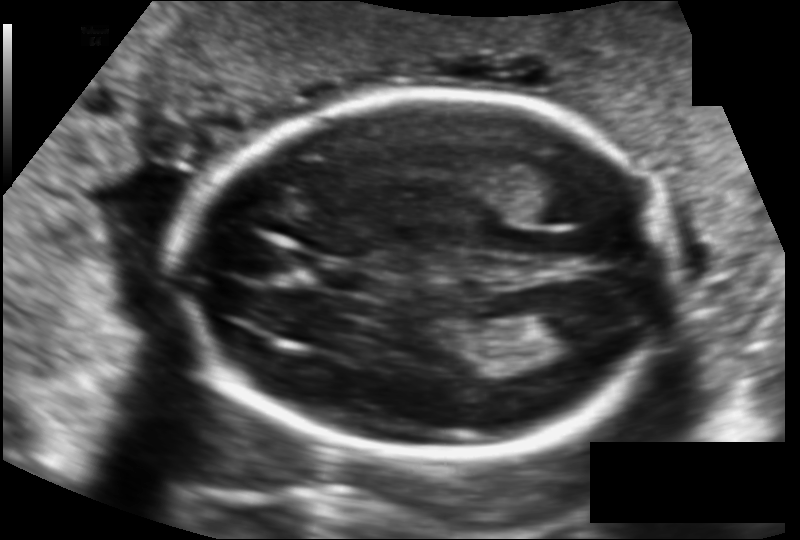
Fetal head ultrasound. Image width: 98.9 mm. Locate the fetal head.

Head: [177,95,673,457]